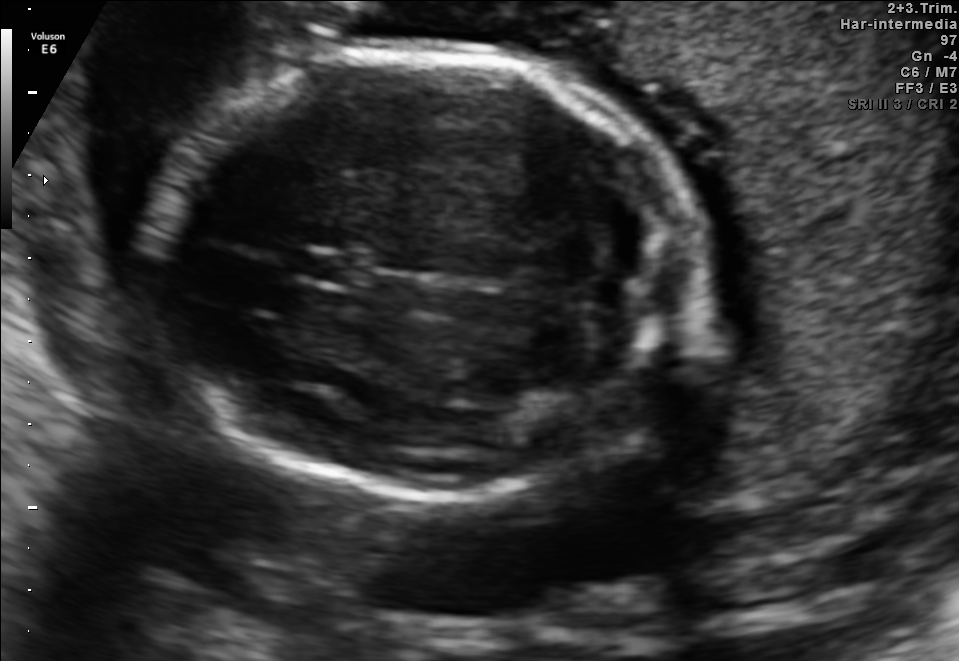
Fetal brain, trans-cerebellum plane. Locate the cavum septum pellucidum.

CSP: [288,243,366,291]